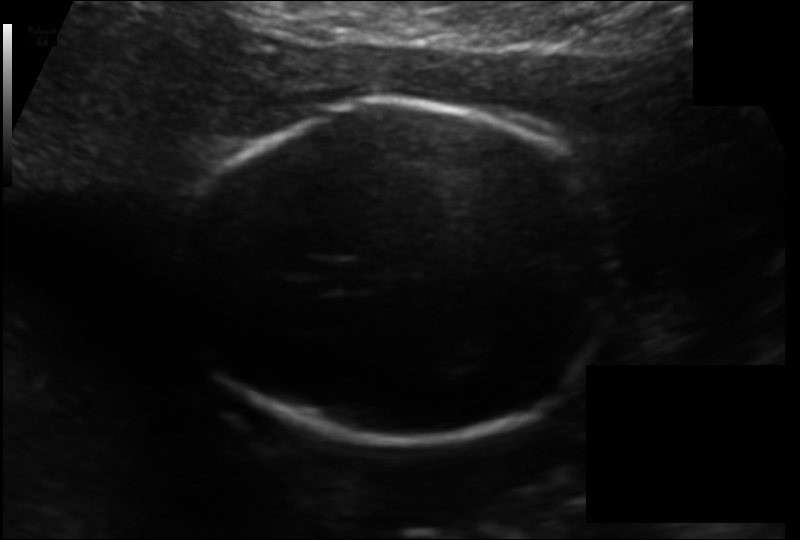
In this fetal head ultrasound, give bounding boxes for the head outline, cavum septum pellucidum (CSP), and lateral ventricle (LV), where visible. Image width: 106.3 mm.

Head: [184,100,624,442]